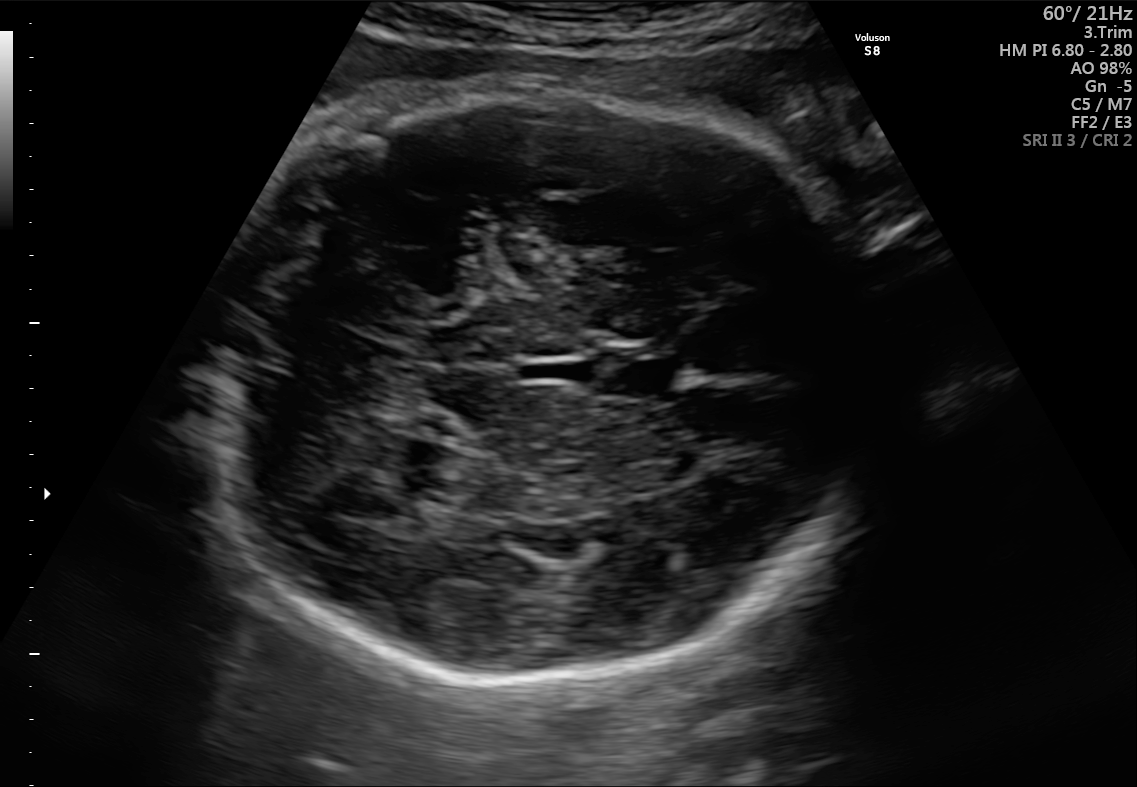
In this fetal brain, trans-cerebellum plane, give the bounding box of the fetal head.

[207,89,877,681]